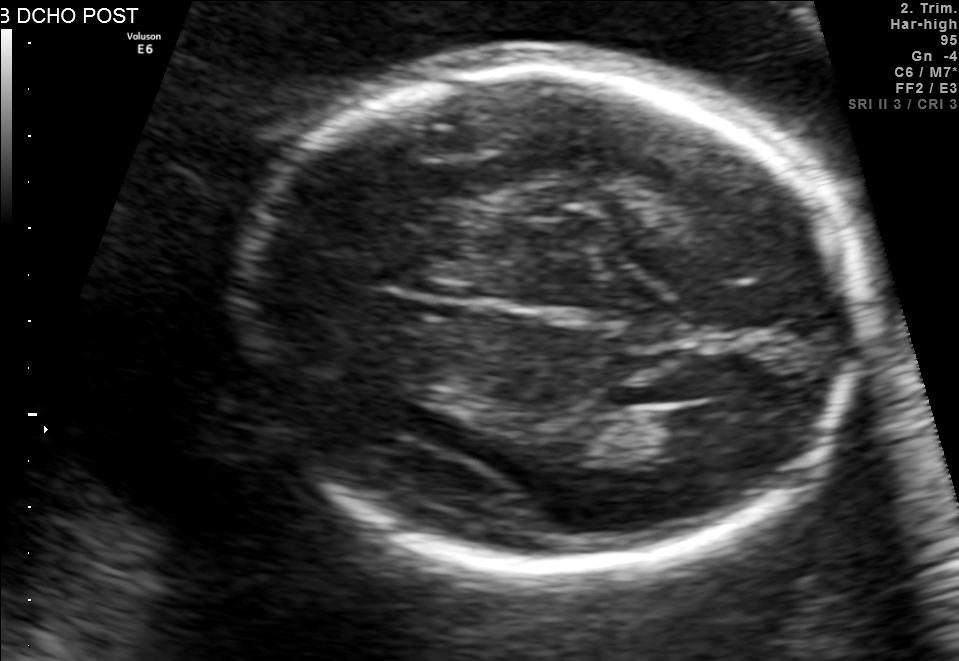
Fetal brain, trans-thalamic plane. Locate the fetal head and, if visible, the cavum septum pellucidum (CSP) and lateral ventricle (LV). Give bounding boxes as [x1,y1,x2,y2].

Head: [239,66,856,573]
Lateral ventricle: [642,397,753,458]